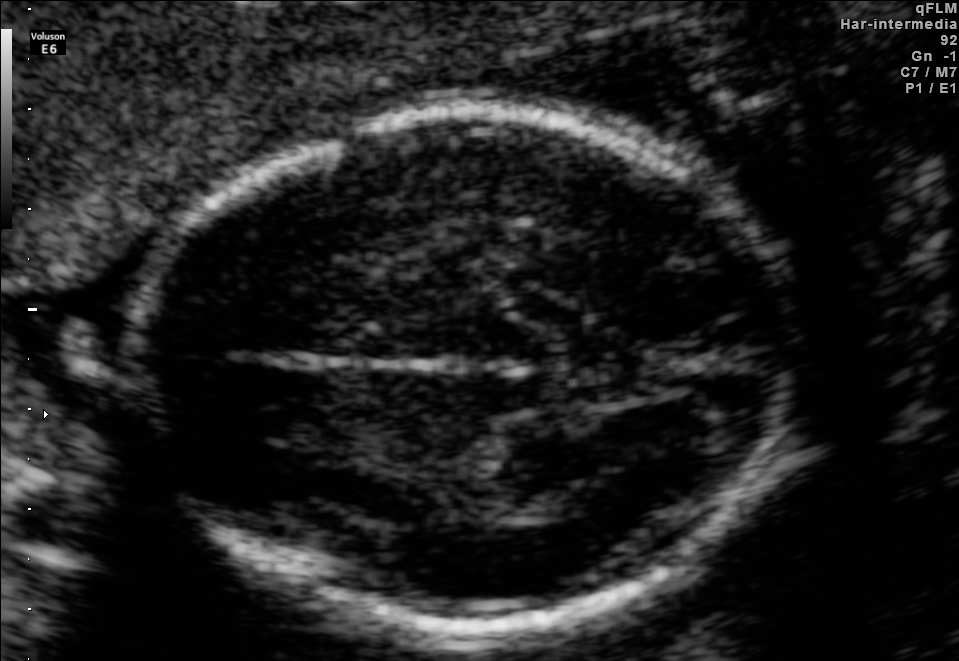
Fetal brain, trans-thalamic plane. Give [x1,y1,x2,y2] bounding boxes for each visible structure among: fetal head, CSP, LV.

Head: [133,113,792,636]